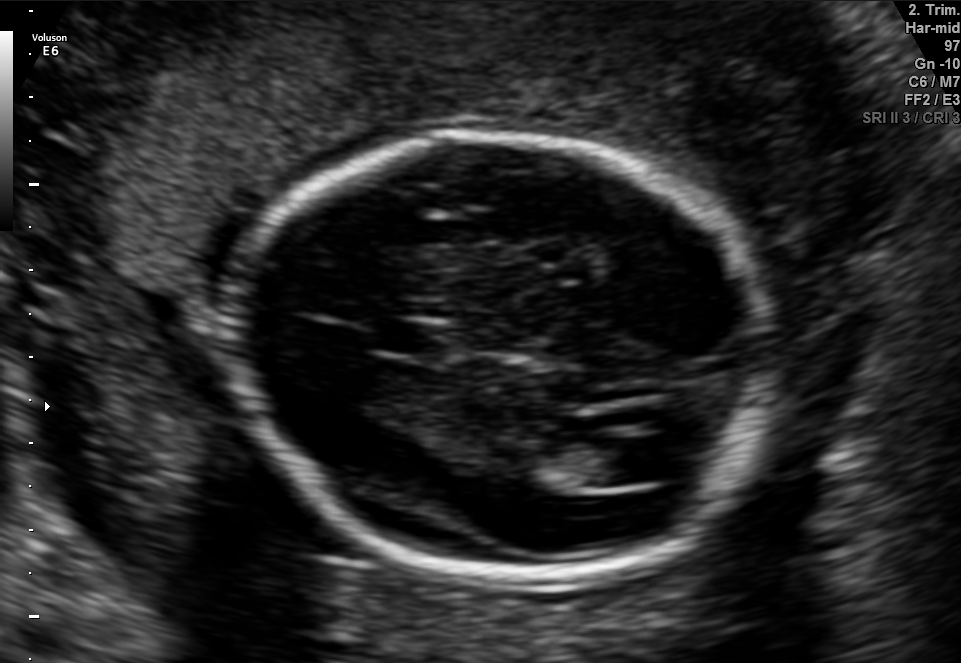
In this fetal brain, trans-ventricular plane, give the bounding box of the cavum septum pellucidum.

[374,320,431,355]